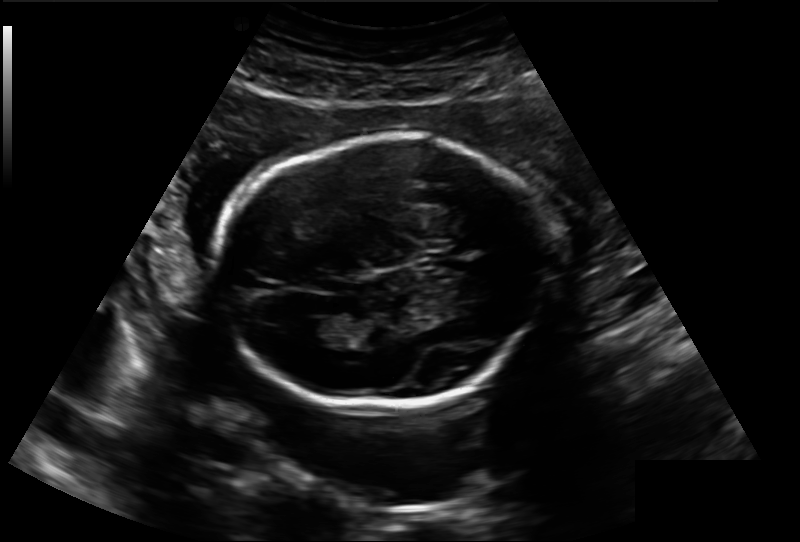
In this fetal head ultrasound, give the bounding box of the lateral ventricle. Image width: 150.3 mm.

[298,318,341,344]